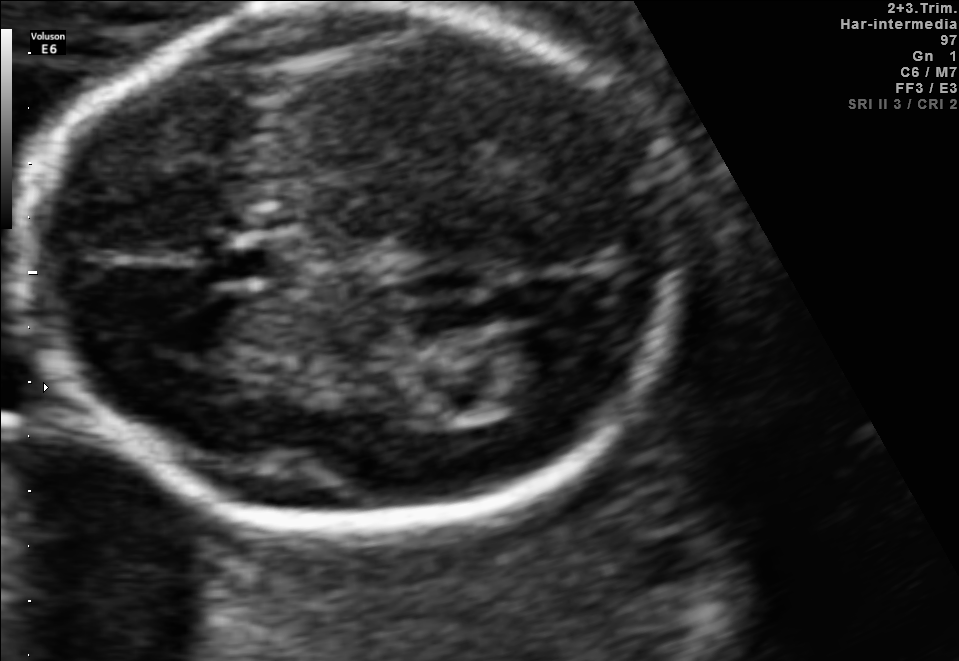
Fetal brain, trans-thalamic plane. Where is the cavum septum pellucidum?

CSP bounding box: [204,233,303,287]